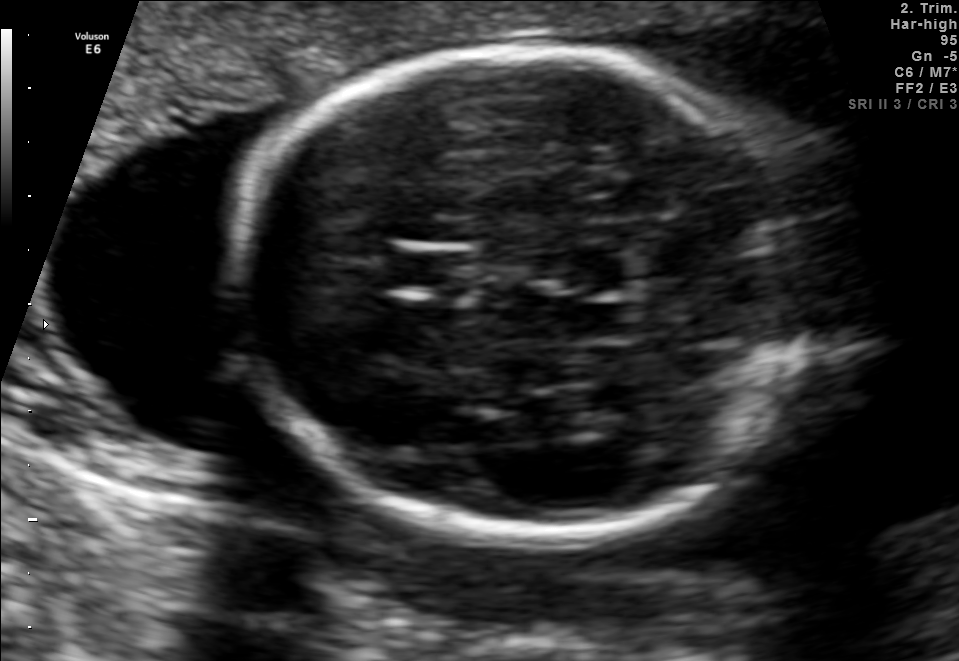
Fetal brain, trans-thalamic plane. Locate the fetal head.

Head: [228,50,813,541]